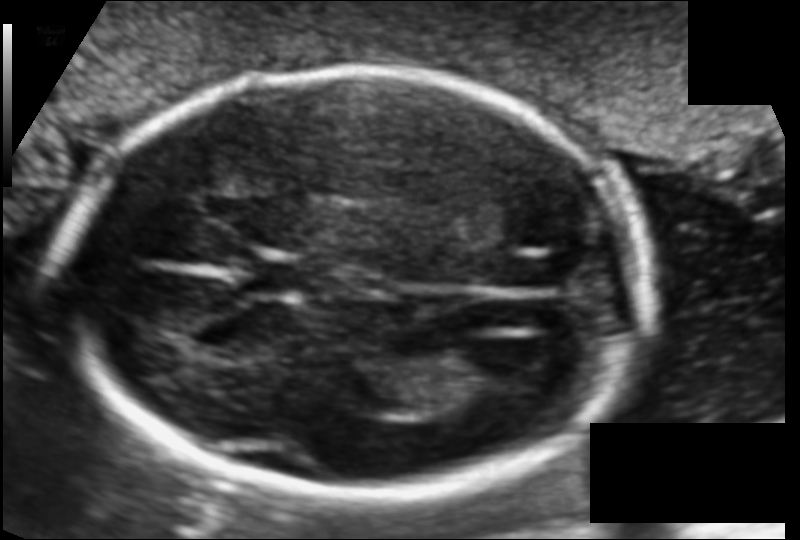
Fetal head ultrasound. Image width: 87.9 mm. Locate the lateral ventricle.

Lateral ventricle: [458,340,548,389]